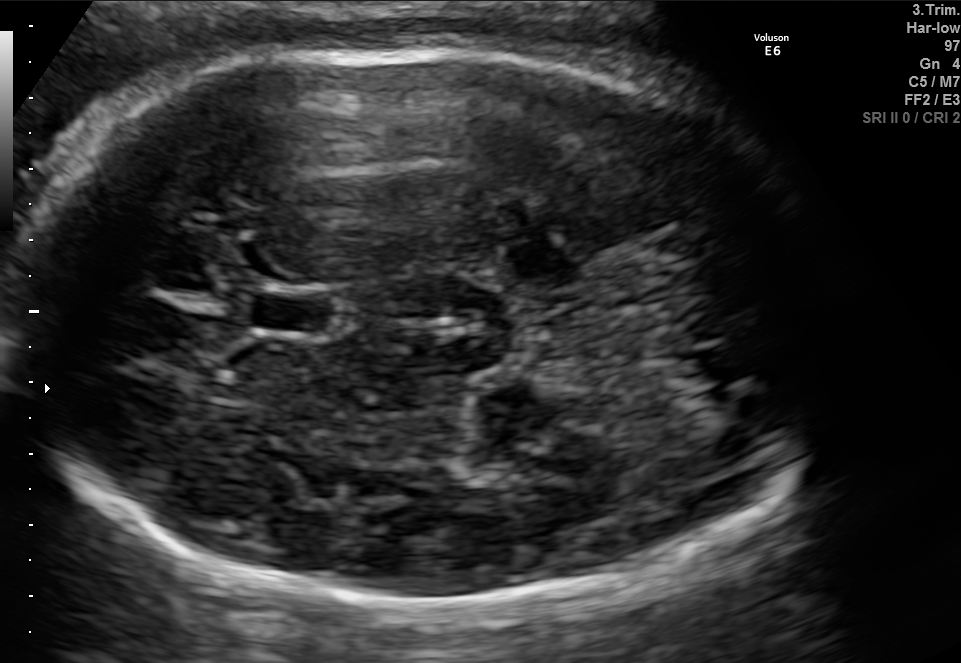
Fetal brain, trans-thalamic plane. Give [x1,y1,x2,y2] bounding boxes for each visible structure among: fetal head, CSP, LV.

Head: [7,48,830,605]
CSP: [251,293,329,334]